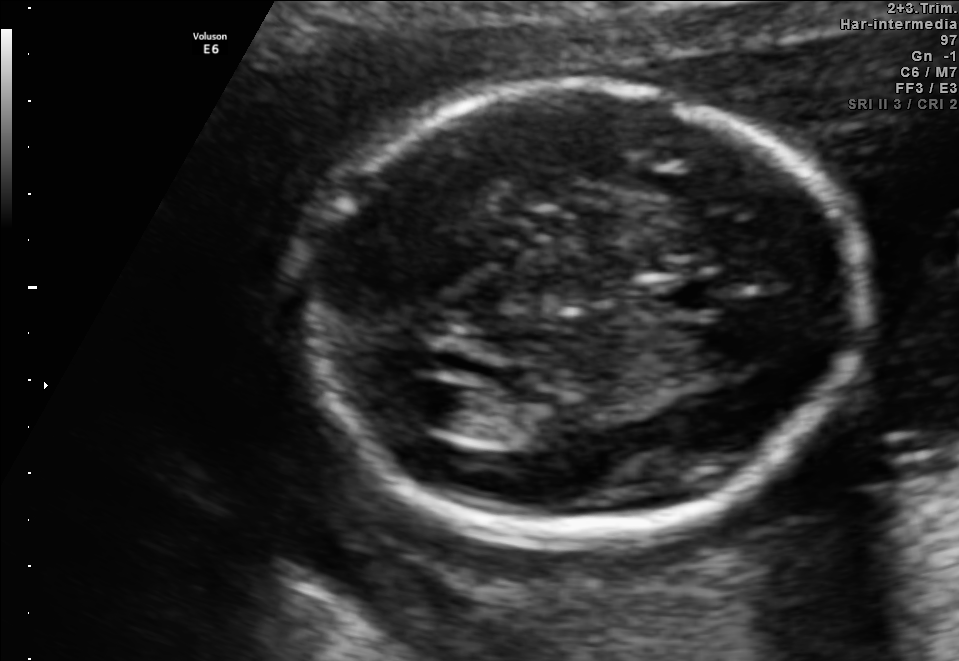
Fetal brain, trans-ventricular plane. Locate the lateral ventricle.

Lateral ventricle: [383,368,476,436]